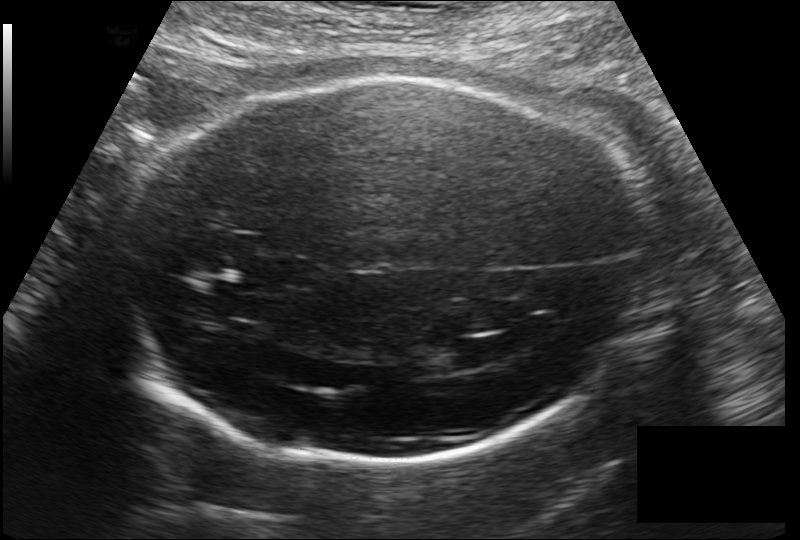
Fetal head ultrasound. Image width: 142.0 mm. Locate the fetal head.

Head: [123,78,653,464]